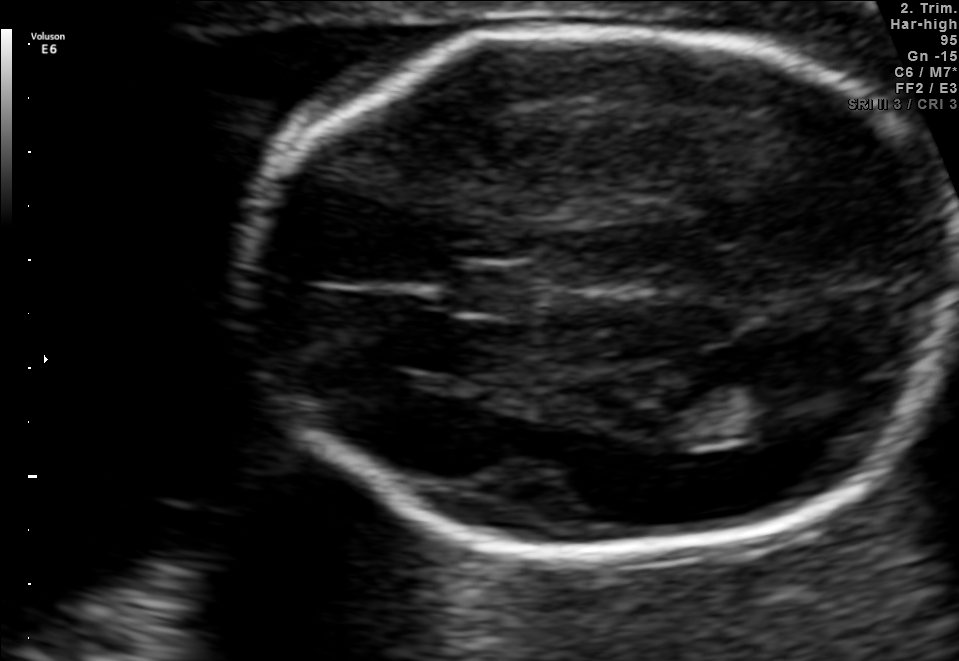
Fetal brain, trans-thalamic plane. Locate the cavum septum pellucidum.

CSP: [453,265,531,313]